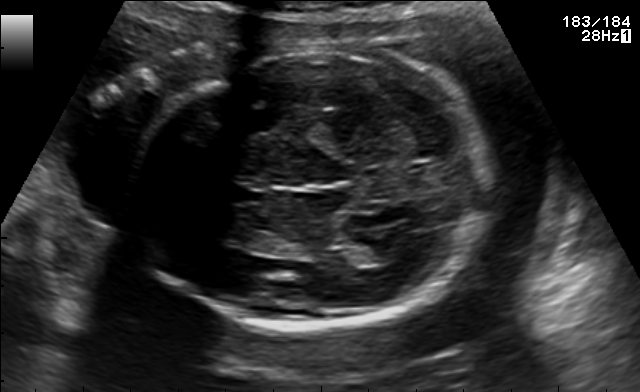
In this fetal brain, trans-thalamic plane, give the bounding box of the fetal head.

[131,49,495,329]